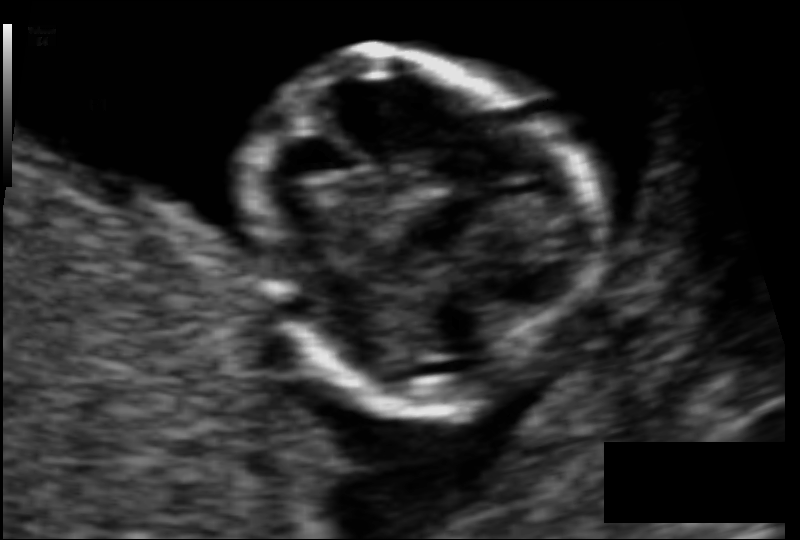
In this fetal head ultrasound, give the bounding box of the fetal head. Image width: 54.6 mm.

[239,59,582,398]